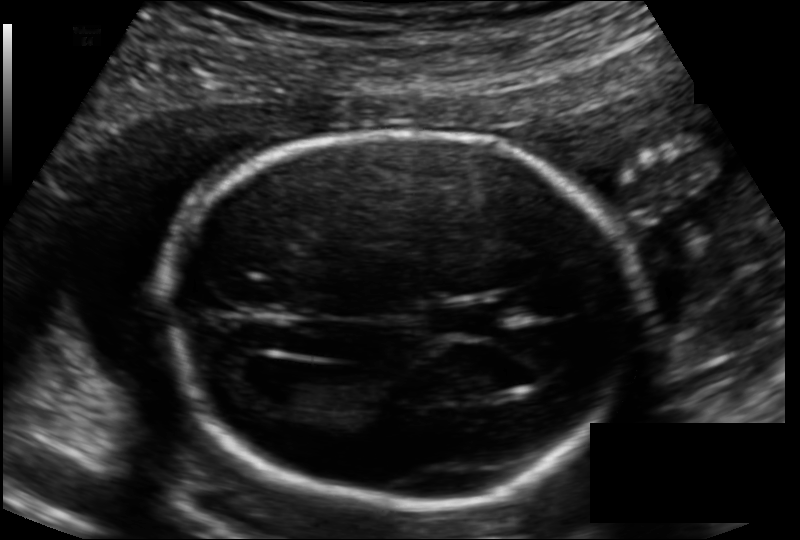
Fetal head ultrasound. Image width: 100.8 mm. Where is the cavum septum pellucidum?

CSP bounding box: [430,303,497,336]